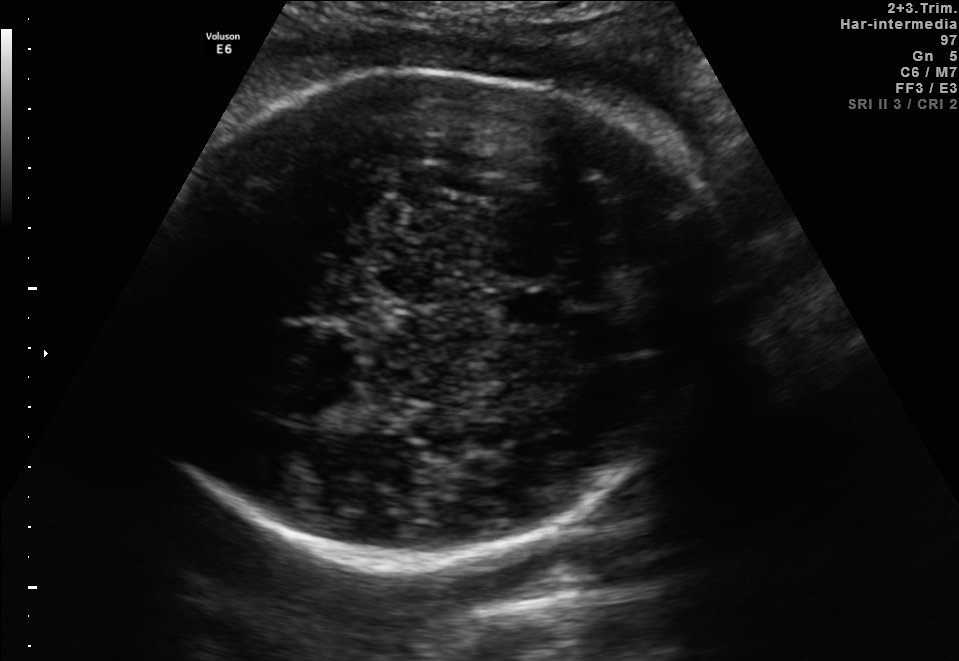
In this fetal brain, trans-thalamic plane, give bounding boxes for the head outline, cavum septum pellucidum (CSP), and lateral ventricle (LV), where visible.

Head: [139,75,726,572]
CSP: [497,286,564,330]
Lateral ventricle: [257,364,352,434]